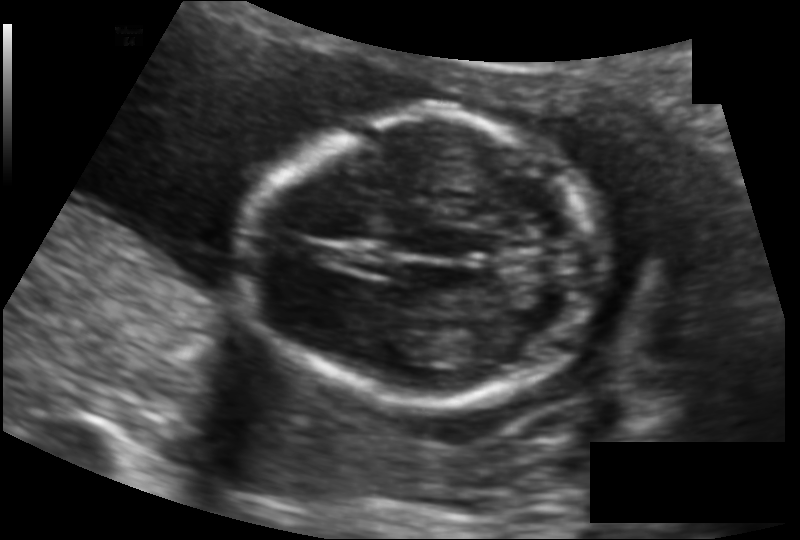
Fetal head ultrasound. Image width: 97.8 mm. Locate the fetal head and, if visible, the cavum septum pellucidum (CSP) and lateral ventricle (LV). Give bounding boxes as [x1,y1,x2,y2].

Head: [243,114,601,401]